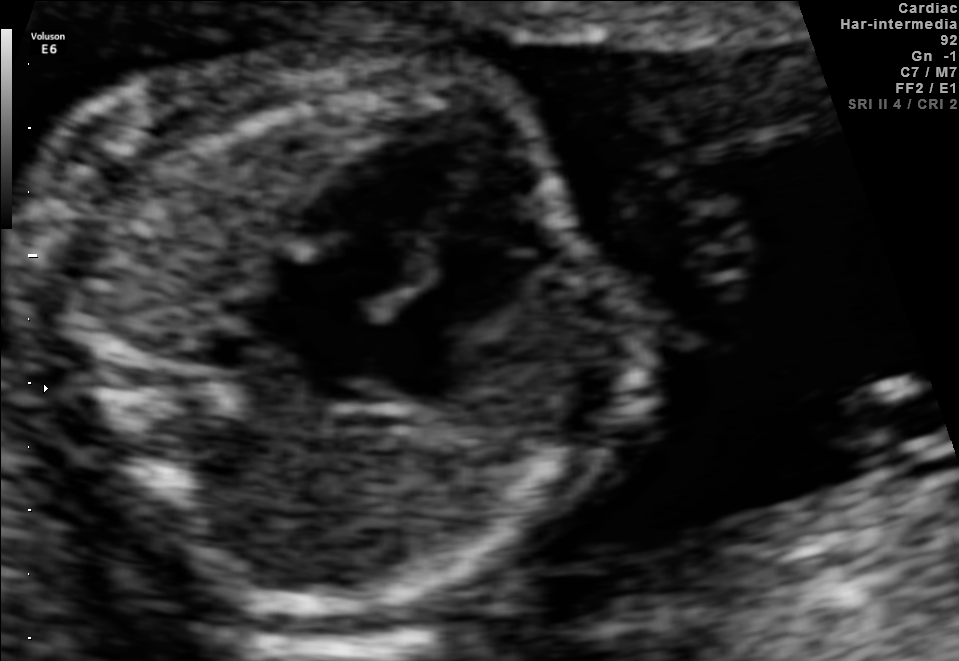
Identify the standard plane in this ultrasound image: fetal abdomen, fetal brain, fetal femur, fetal thorax, maternal cervix, or other. If it's fetal brain and one of the three standard brain planes (trans-thalamic, trans-cerebellum, trans-ventricular), name which.

Fetal thorax